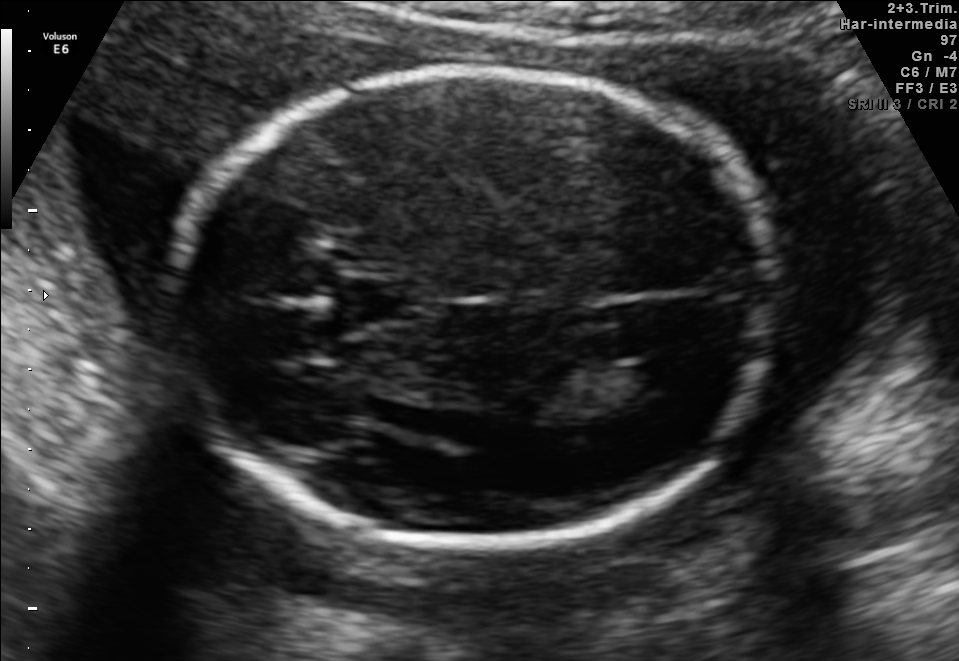
In this fetal brain, trans-ventricular plane, give the bounding box of the fetal head.

[155,58,798,557]